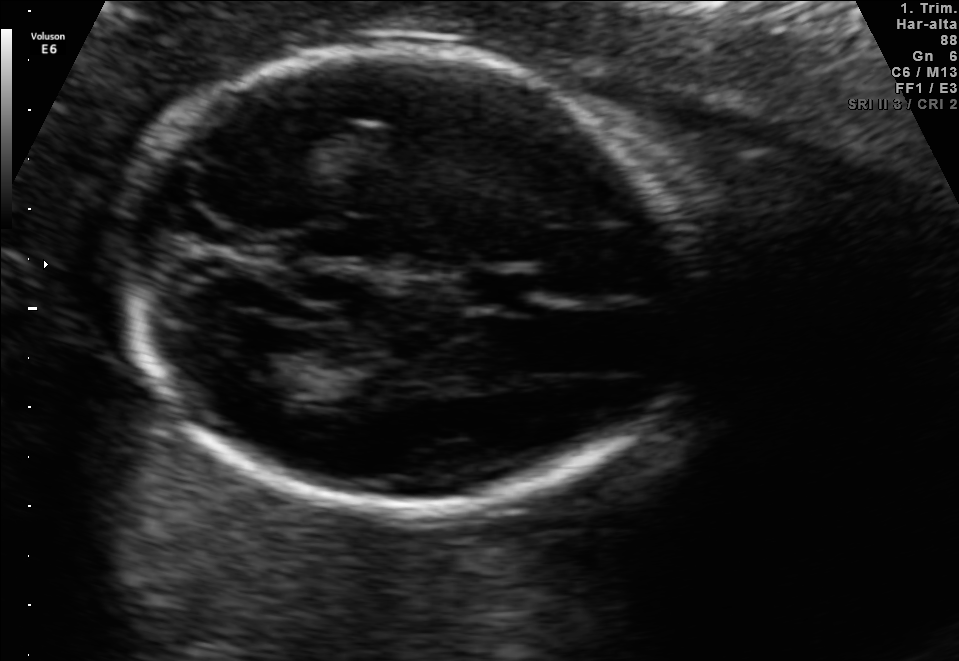
Fetal brain, trans-thalamic plane. Locate the lateral ventricle.

Lateral ventricle: [227,339,321,404]